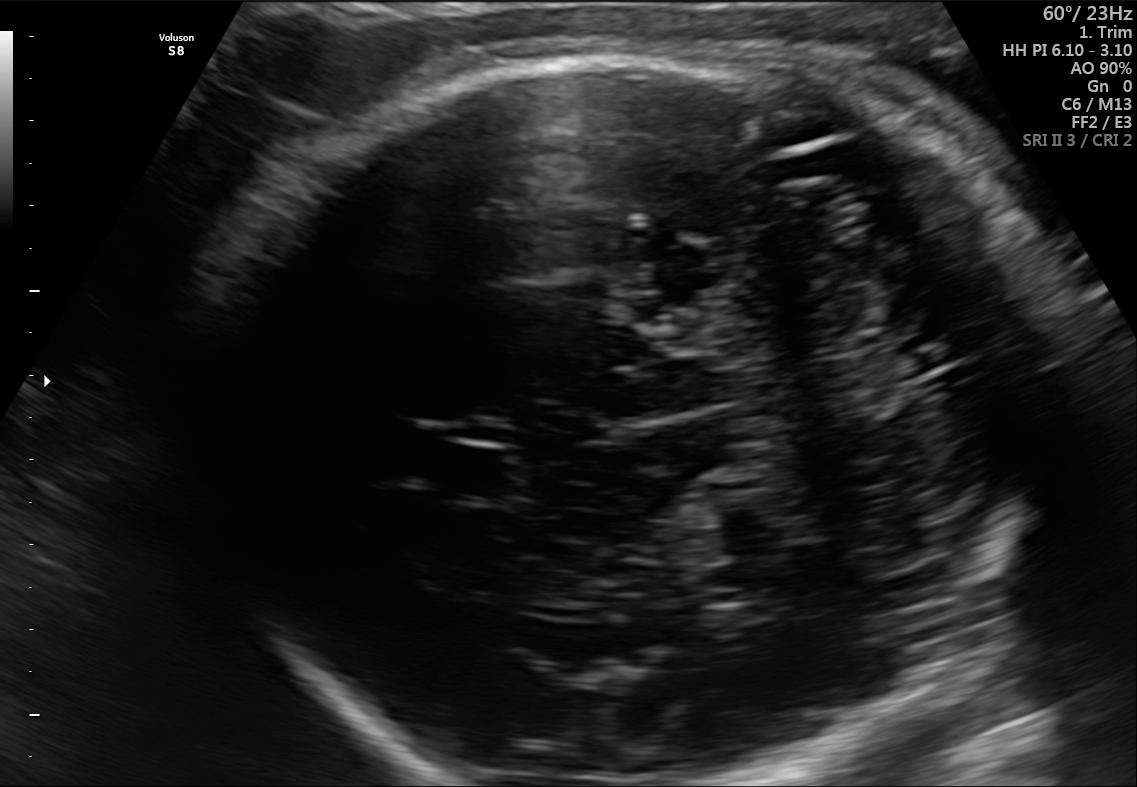
Fetal brain, trans-cerebellum plane. Locate the cavum septum pellucidum.

CSP: [418,432,531,512]